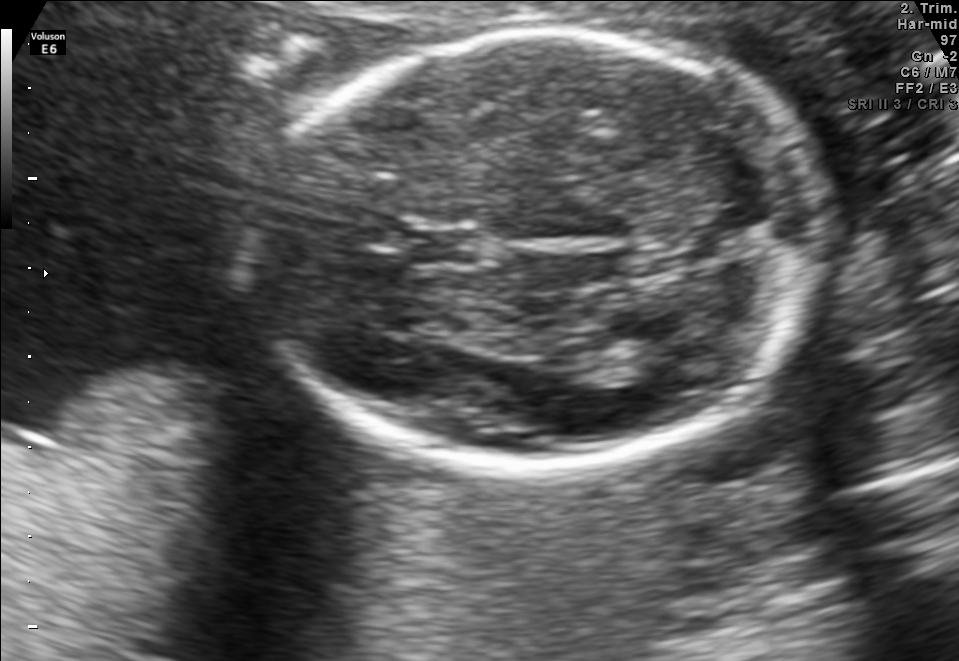
Fetal brain, trans-thalamic plane. Give [x1,y1,x2,y2] bounding boxes for each visible structure among: fetal head, CSP, LV.

Head: [257,34,820,463]
CSP: [414,230,475,262]